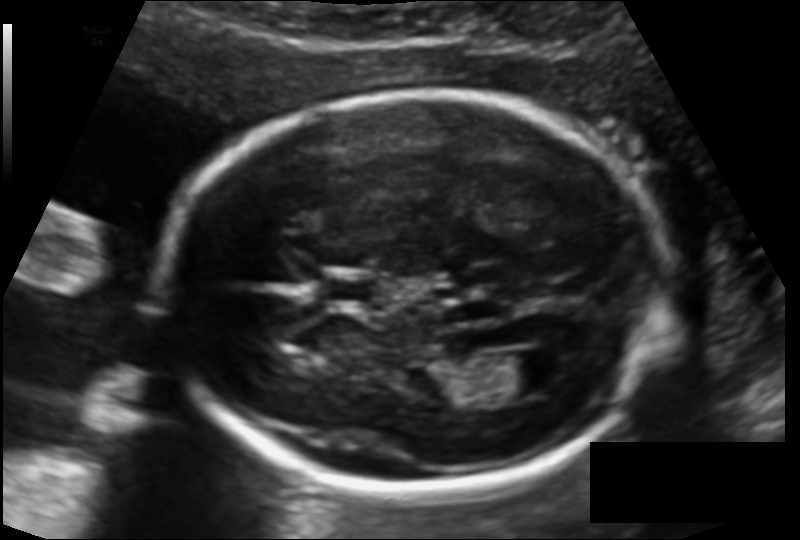
Estimate the fetal head circumference from this 2D ultrasound. Image width: 101.2 mm.

Head circumference: 181.7 mm.